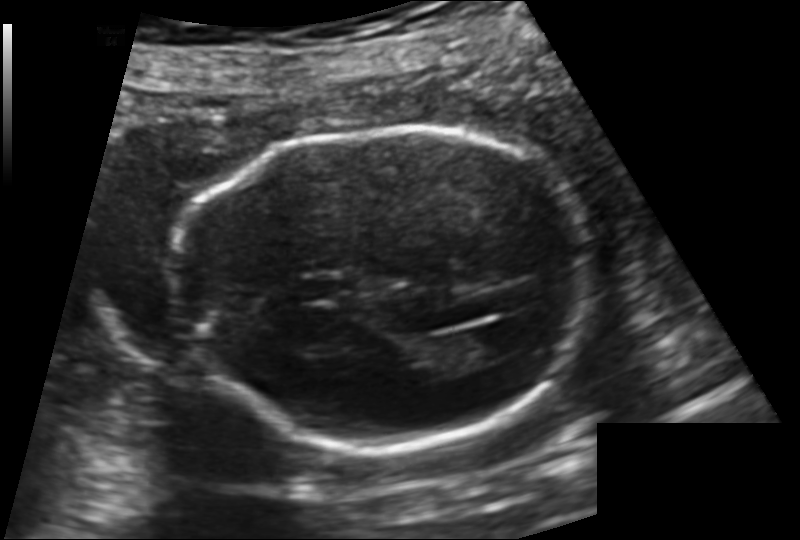
Estimate the fetal head circumference from this 2D ultrasound.

Head circumference: 172.1 mm (image width 115.3 mm).